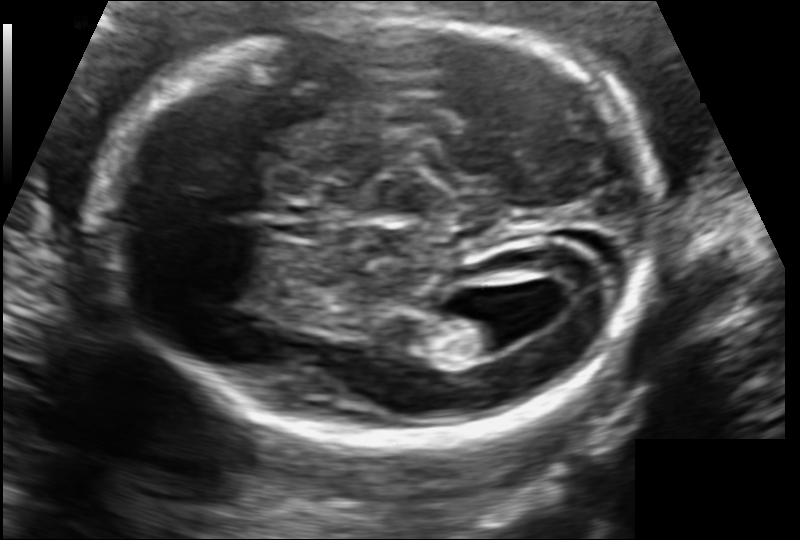
Estimate the fetal head circumference from this 2D ultrasound. Image width: 87.0 mm.

Head circumference: 172.9 mm.